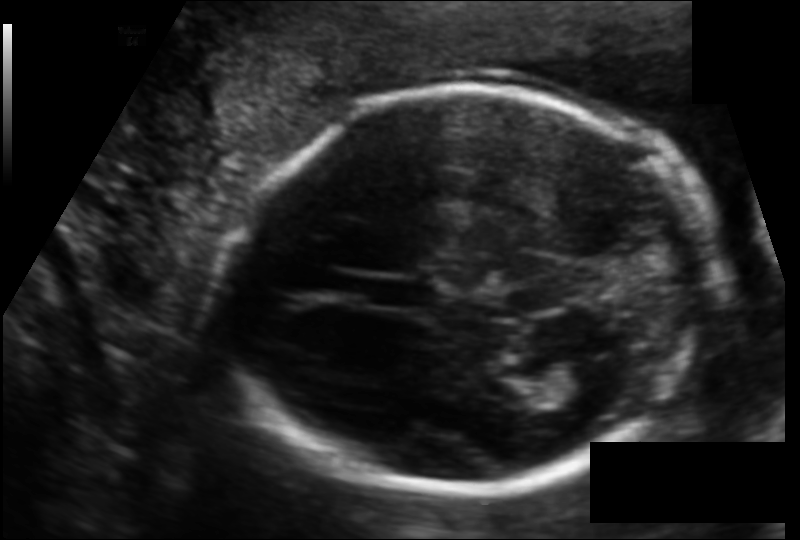
Estimate the fetal head circumference from this 2D ultrasound. Image width: 95.3 mm.

Head circumference: 175.6 mm.